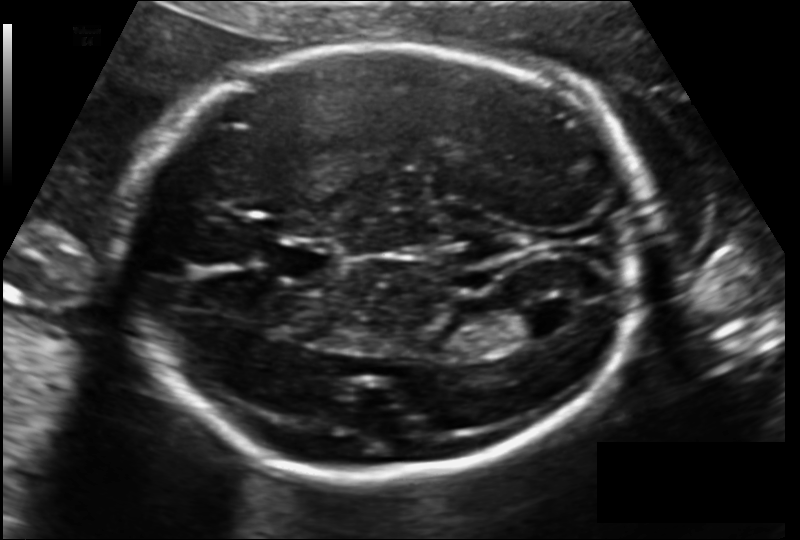
From this fetal ultrasound, estimate the head circumference (image width 118.5 mm).

Head circumference: 231.2 mm.